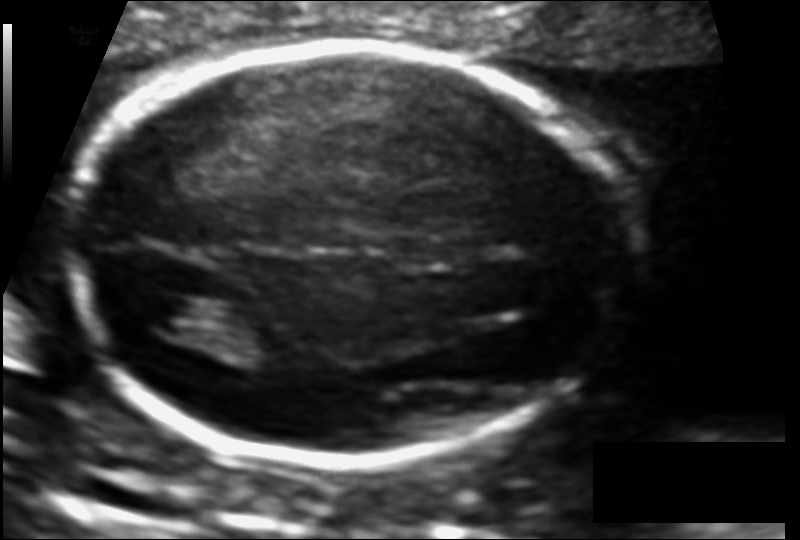
Fetal head ultrasound. Image width: 88.9 mm. Locate the fetal head and, if visible, the cavum septum pellucidum (CSP) and lateral ventricle (LV). Give bounding boxes as [x1,y1,x2,y2].

Head: [73,47,611,466]
CSP: [391,236,464,269]
Lateral ventricle: [128,282,214,346]